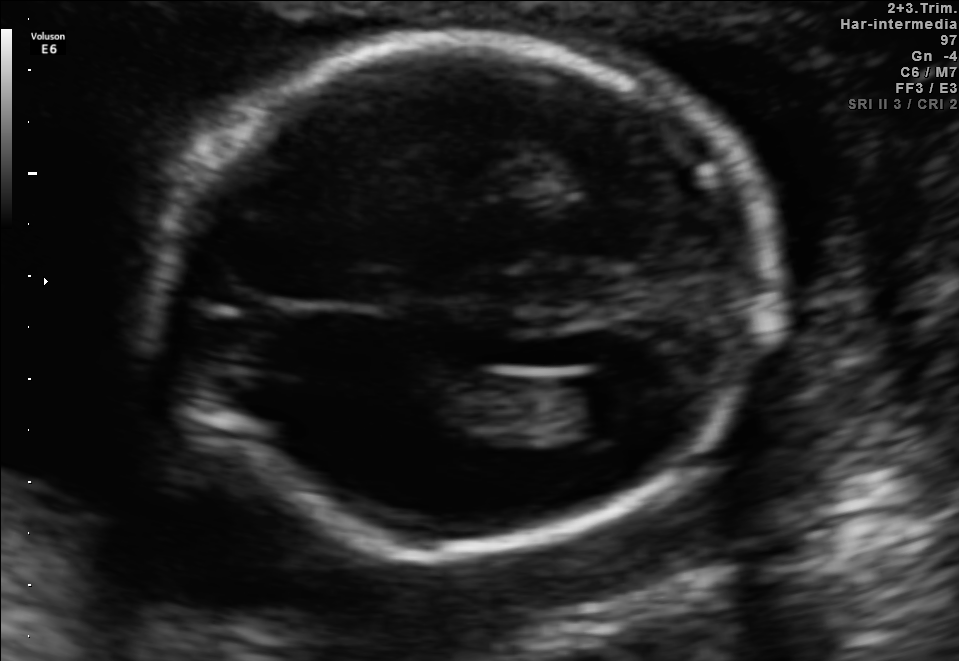
In this fetal brain, trans-ventricular plane, give the bounding box of the fetal head.

[125,30,790,561]